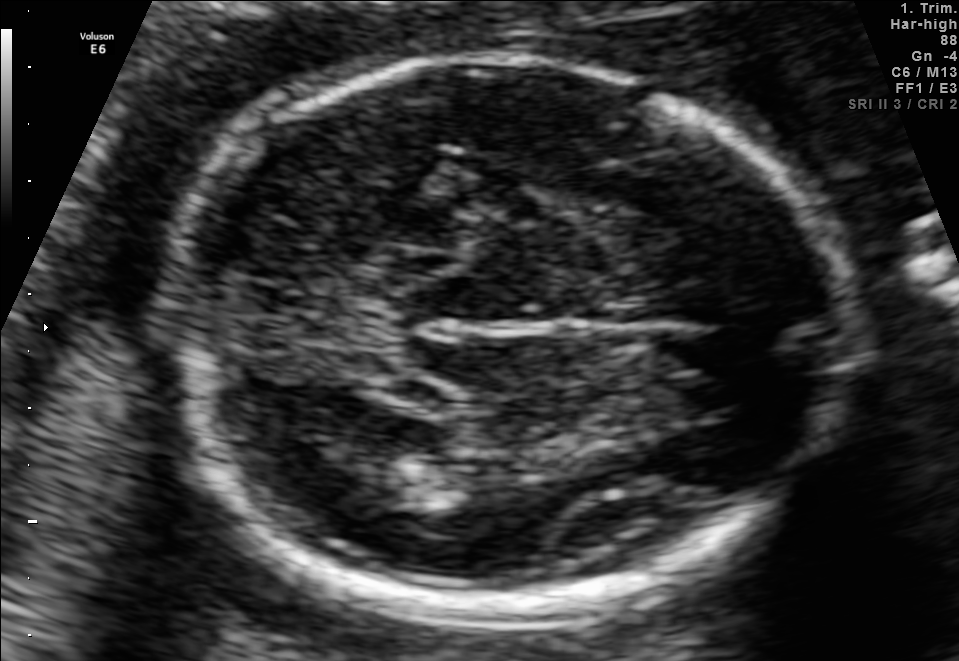
In this fetal brain, trans-thalamic plane, give the bounding box of the fetal head.

[164,58,853,613]